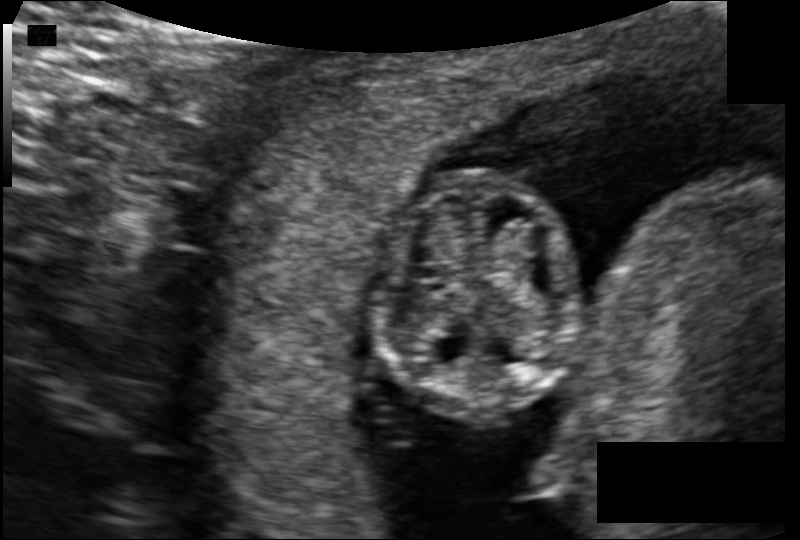
Fetal head ultrasound. Image width: 81.0 mm. Locate the fetal head and, if visible, the cavum septum pellucidum (CSP) and lateral ventricle (LV). Give bounding boxes as [x1,y1,x2,y2].

Head: [373,172,579,414]